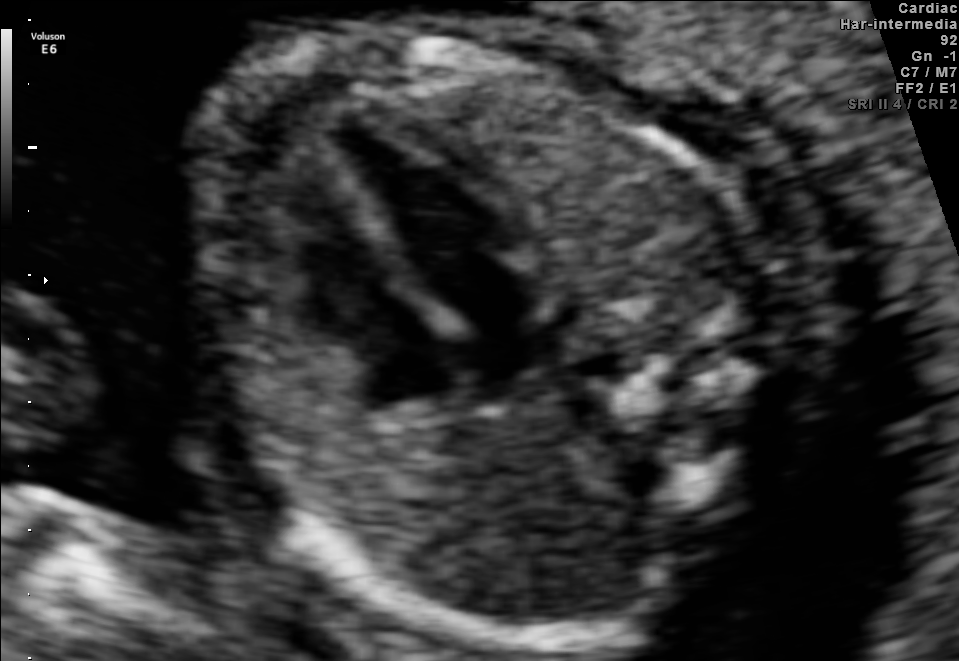
This is a 2D ultrasound frame. Does it show fetal abdomen, fetal brain, fetal femur, fetal thorax, maternal cervix, or other? If it's fetal brain and one of the three standard brain planes (trans-thalamic, trans-cerebellum, trans-ventricular), name which.

Fetal thorax